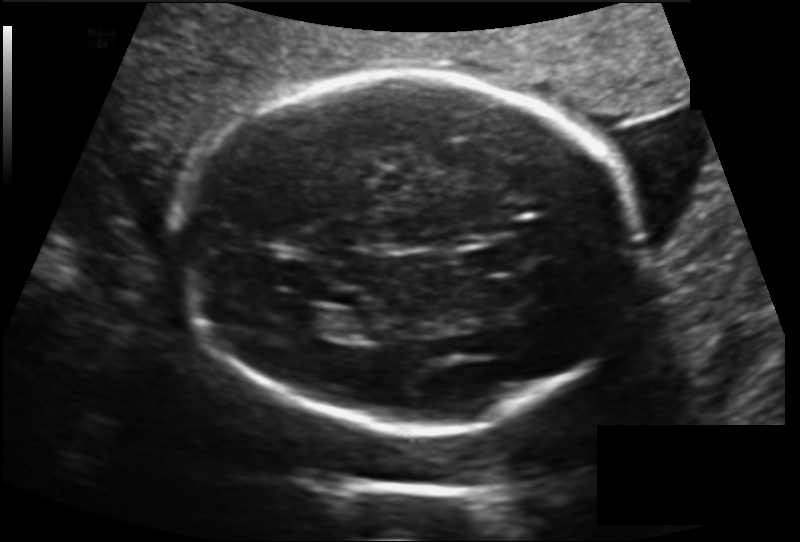
In this fetal head ultrasound, give the bounding box of the lateral ventricle. Image width: 127.7 mm.

[285,305,343,337]